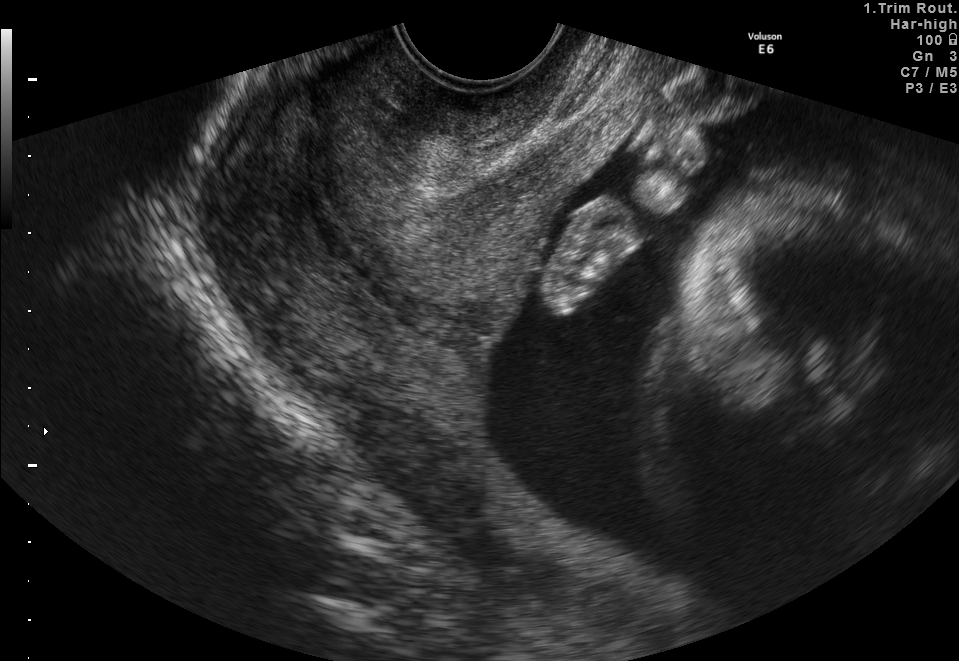
Classify this ultrasound image as one of these — fetal abdomen, fetal brain, fetal femur, fetal thorax, maternal cervix, or other. If it's fetal brain and one of the three standard brain planes (trans-thalamic, trans-cerebellum, trans-ventricular), name which.

Maternal cervix